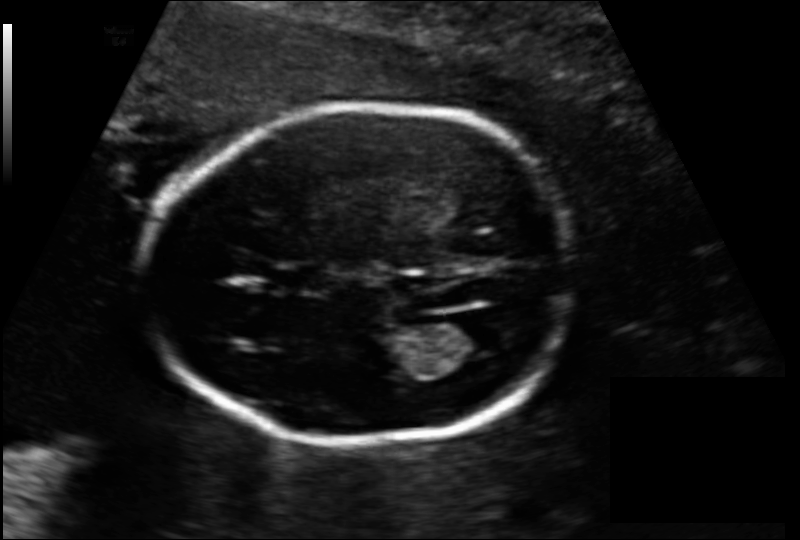
Fetal head ultrasound. Image width: 109.4 mm. Where is the lateral ventricle?

Lateral ventricle bounding box: [435,304,510,364]